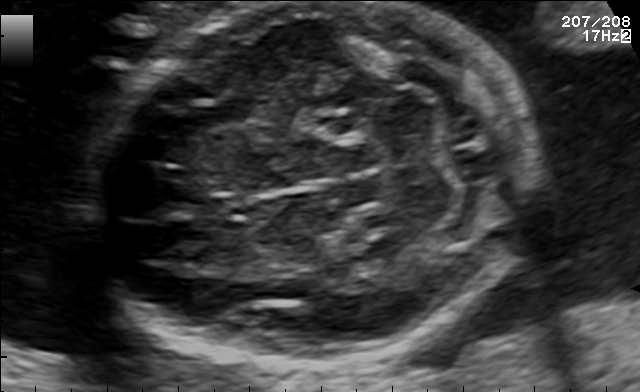
In this fetal brain, trans-cerebellum plane, give bounding boxes for the head outline, cavum septum pellucidum (CSP), and lateral ventricle (LV), where visible.

Head: [94,2,523,364]